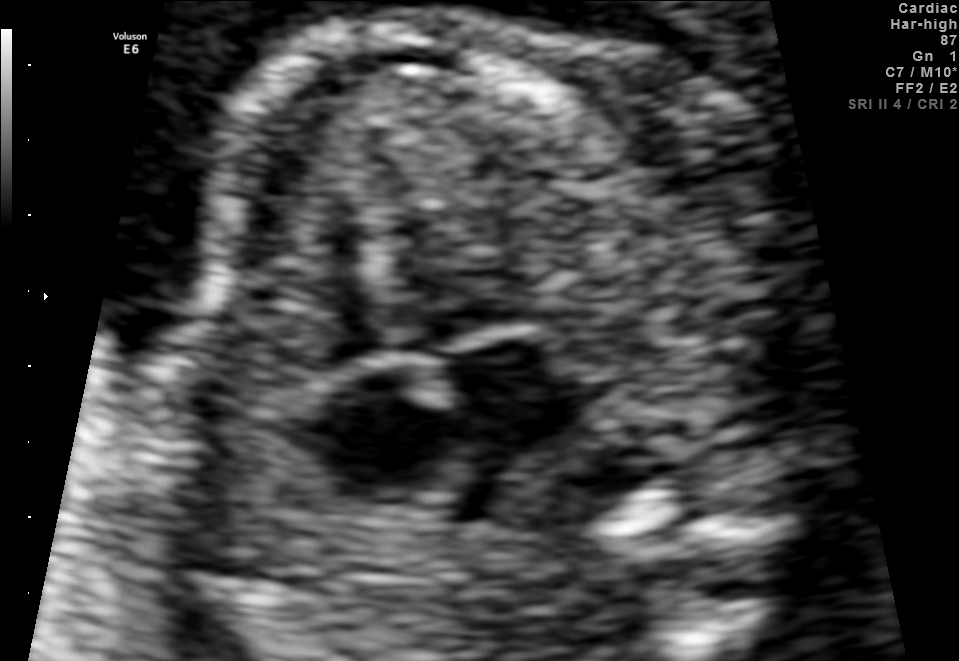
Identify the standard plane in this ultrasound image: fetal abdomen, fetal brain, fetal femur, fetal thorax, maternal cervix, or other. If it's fetal brain and one of the three standard brain planes (trans-thalamic, trans-cerebellum, trans-ventricular), name which.

Fetal thorax